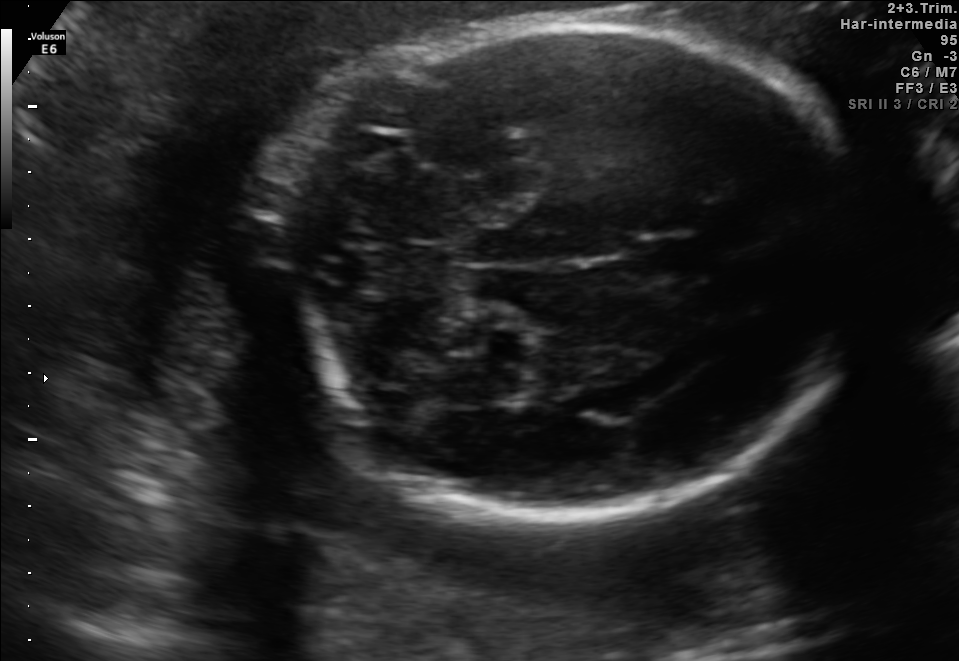
Fetal brain, trans-cerebellum plane. Where is the cavum septum pellucidum?

CSP bounding box: [631,227,709,285]